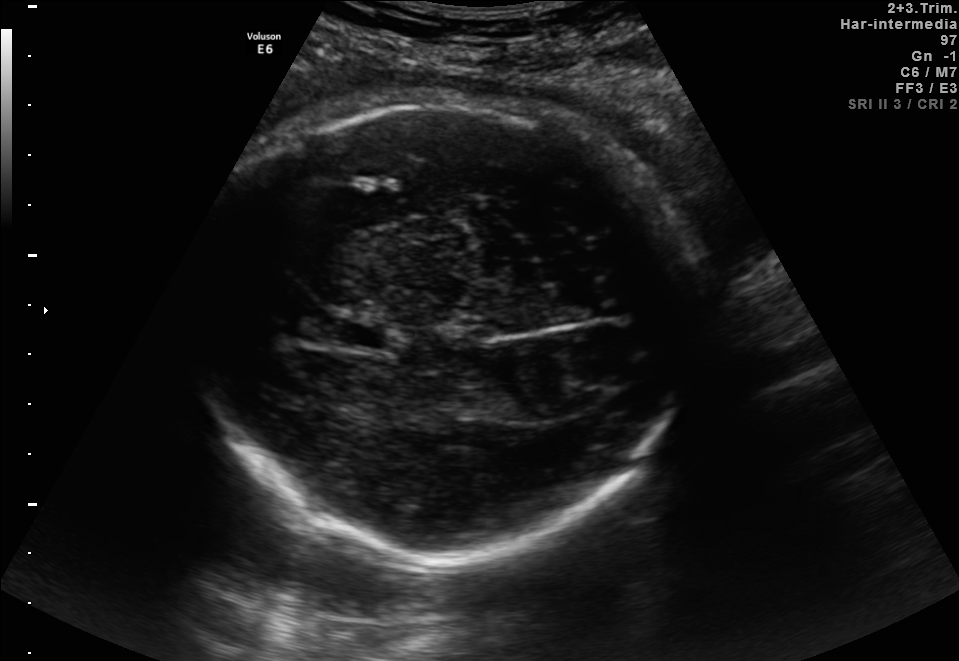
In this fetal brain, trans-thalamic plane, give the bounding box of the fetal head.

[188,100,689,559]